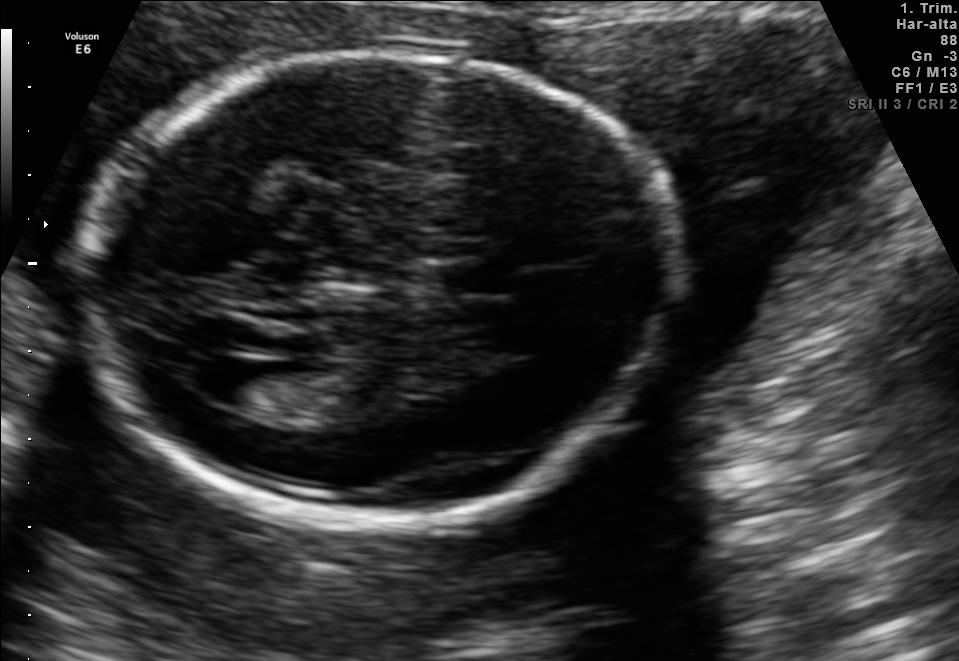
Fetal brain, trans-ventricular plane. Locate the cavum septum pellucidum.

CSP: [433,257,526,299]